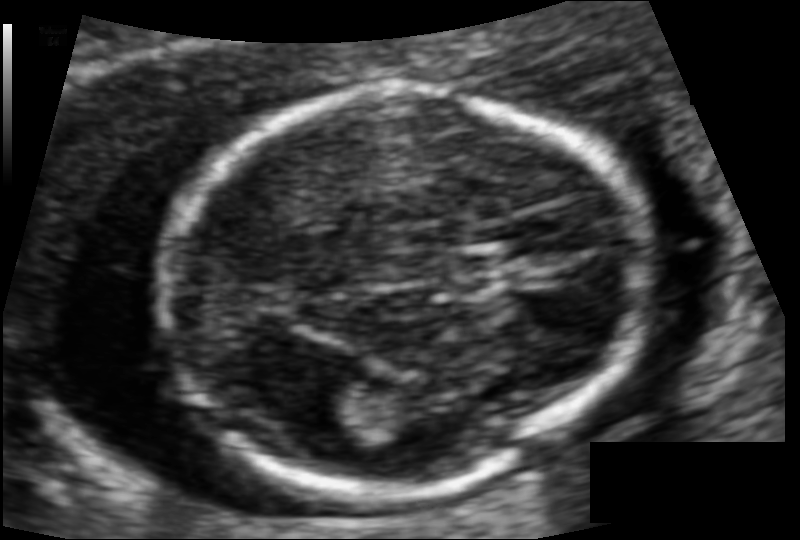
Fetal head ultrasound. Image width: 66.5 mm. Locate the fetal head.

Head: [164,87,637,493]